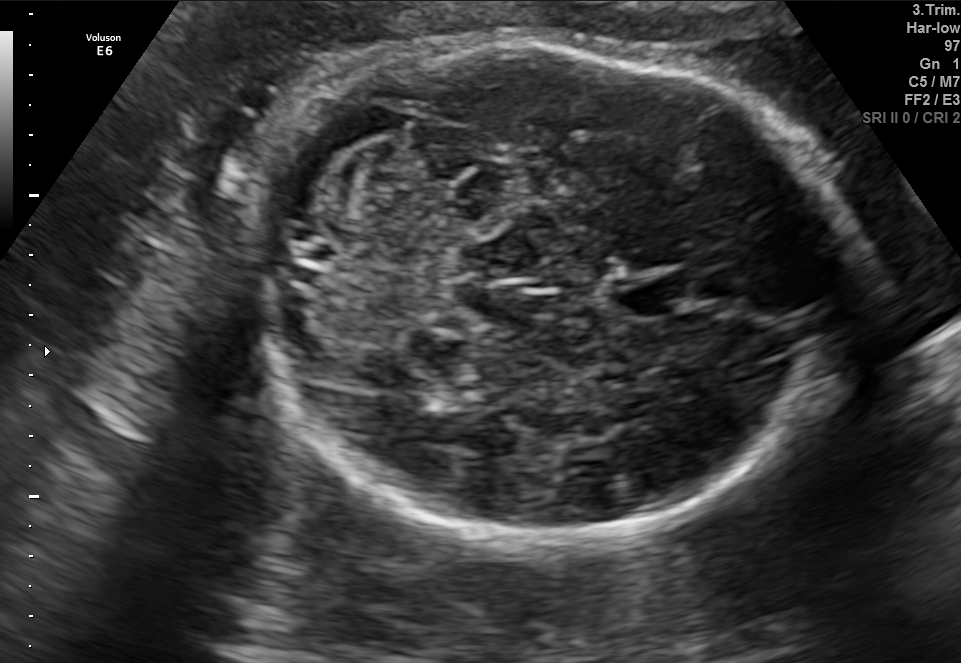
In this fetal brain, trans-cerebellum plane, give the bounding box of the cavum septum pellucidum.

[609,265,696,329]